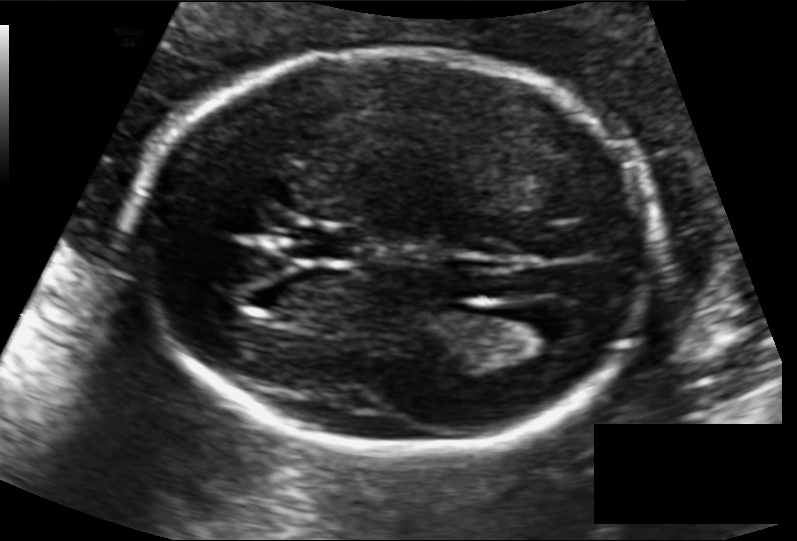
Measure the fetal head circumference shown in this ultrasound image. Image width: 94.0 mm.

Head circumference: 175.9 mm.